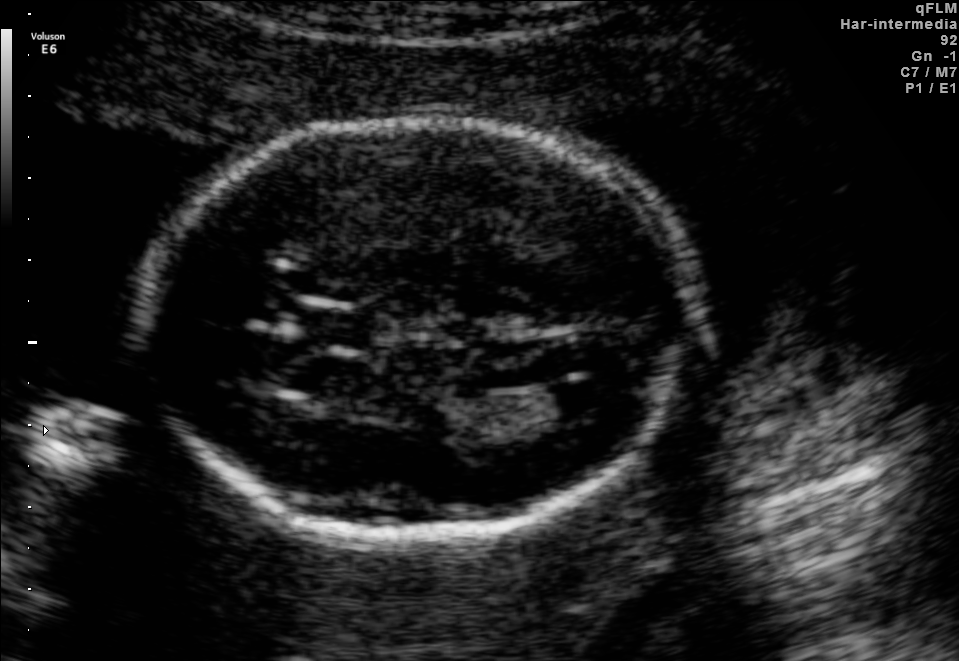
Fetal brain, trans-ventricular plane. Locate the lateral ventricle.

Lateral ventricle: [541,376,619,424]